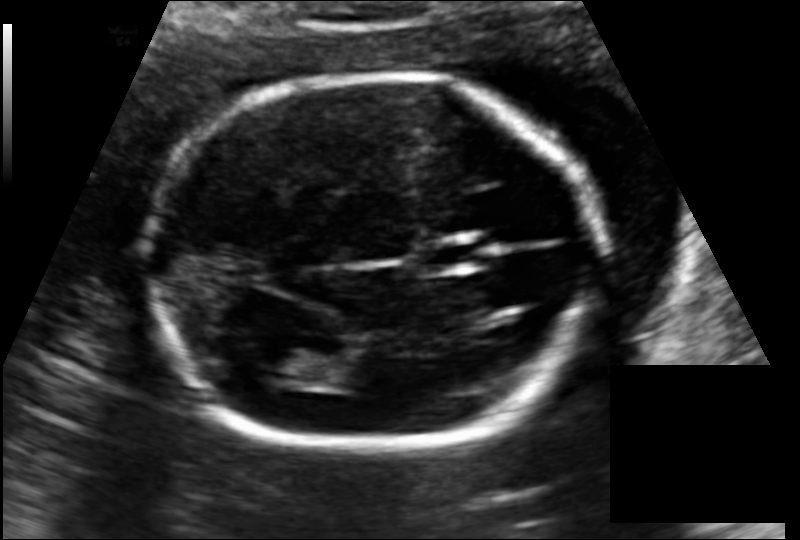
Fetal head ultrasound. Image width: 101.6 mm. Give [x1,y1,x2,y2] bounding boxes for each visible structure among: fetal head, CSP, LV.

Head: [148,74,603,453]
CSP: [417,238,482,272]
Lateral ventricle: [259,342,325,392]